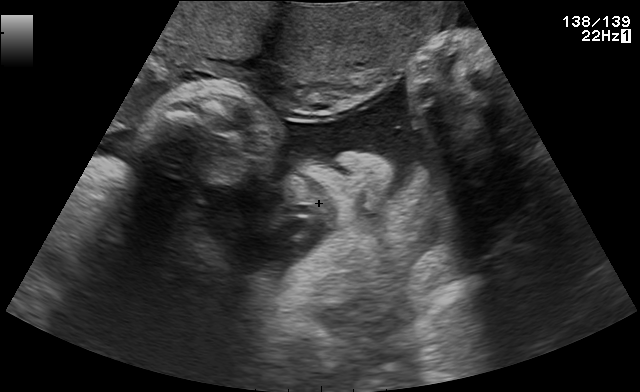
Classify this ultrasound image as one of these — fetal abdomen, fetal brain, fetal femur, fetal thorax, maternal cervix, or other. If it's fetal brain and one of the three standard brain planes (trans-thalamic, trans-cerebellum, trans-ventricular), name which.

Other